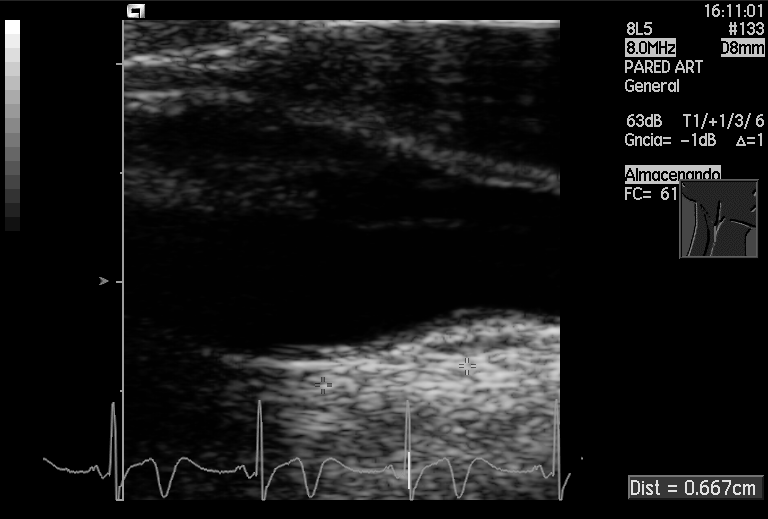
This is a 2D ultrasound frame. Does it show fetal abdomen, fetal brain, fetal femur, fetal thorax, maternal cervix, or other? If it's fetal brain and one of the three standard brain planes (trans-thalamic, trans-cerebellum, trans-ventricular), name which.

Other